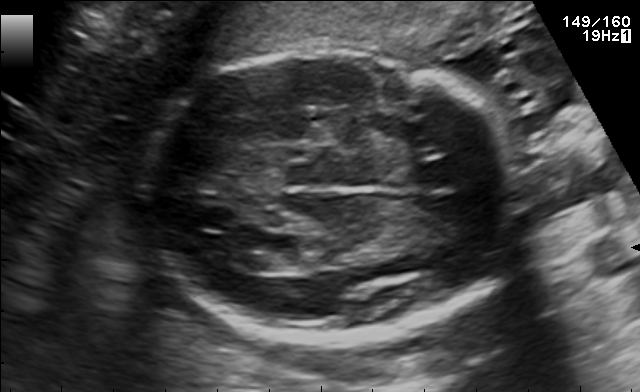
Fetal brain, trans-ventricular plane. Locate the fetal head.

Head: [128,42,537,350]